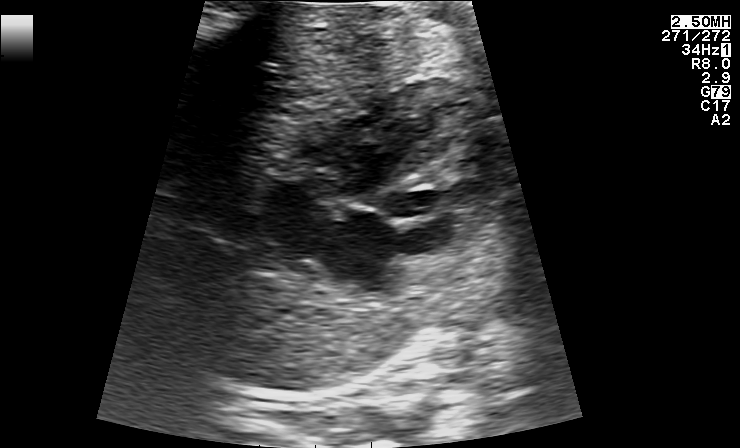
Classify this ultrasound image as one of these — fetal abdomen, fetal brain, fetal femur, fetal thorax, maternal cervix, or other. If it's fetal brain and one of the three standard brain planes (trans-thalamic, trans-cerebellum, trans-ventricular), name which.

Fetal thorax